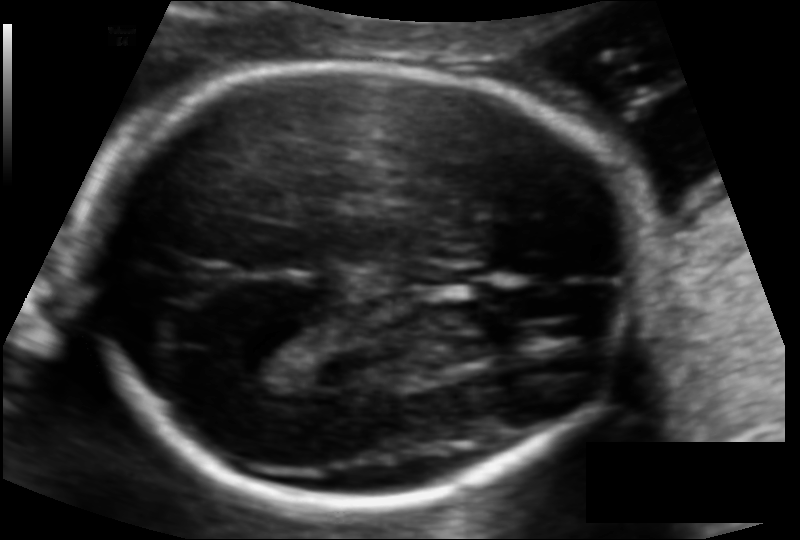
Fetal head ultrasound. Image width: 86.6 mm. Locate the fetal head and, if visible, the cavum septum pellucidum (CSP) and lateral ventricle (LV). Give bounding boxes as [x1,y1,x2,y2].

Head: [82,65,643,505]